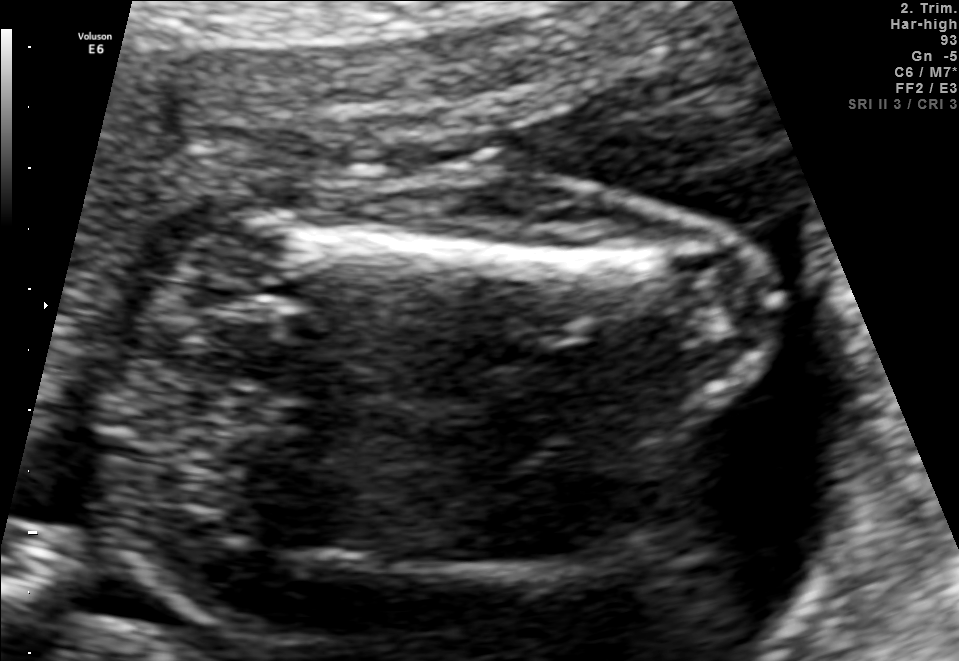
Identify the standard plane in this ultrasound image: fetal abdomen, fetal brain, fetal femur, fetal thorax, maternal cervix, or other. If it's fetal brain and one of the three standard brain planes (trans-thalamic, trans-cerebellum, trans-ventricular), name which.

Fetal femur